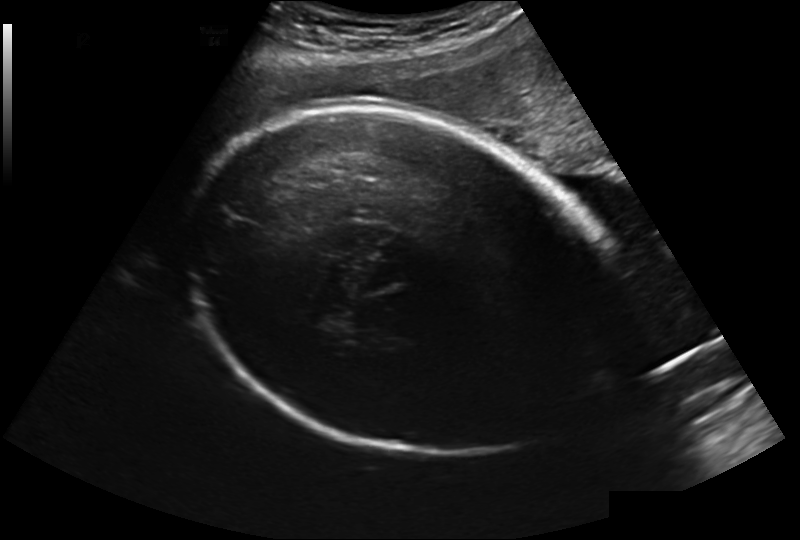
In this fetal head ultrasound, give bounding boxes for the head outline, cavum septum pellucidum (CSP), and lateral ventricle (LV), where visible. Image width: 192.6 mm.

Head: [185,109,611,455]